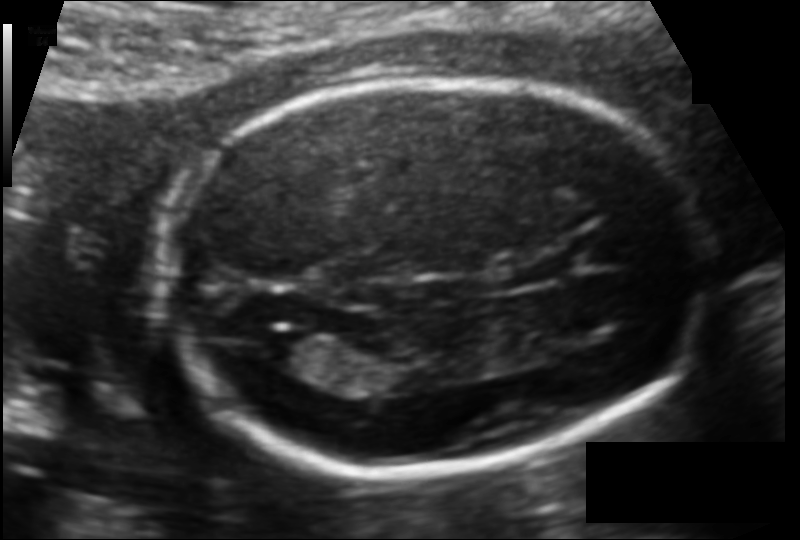
Estimate the fetal head circumference from this 2D ultrasound.

Head circumference: 163.9 mm (image width 87.1 mm).